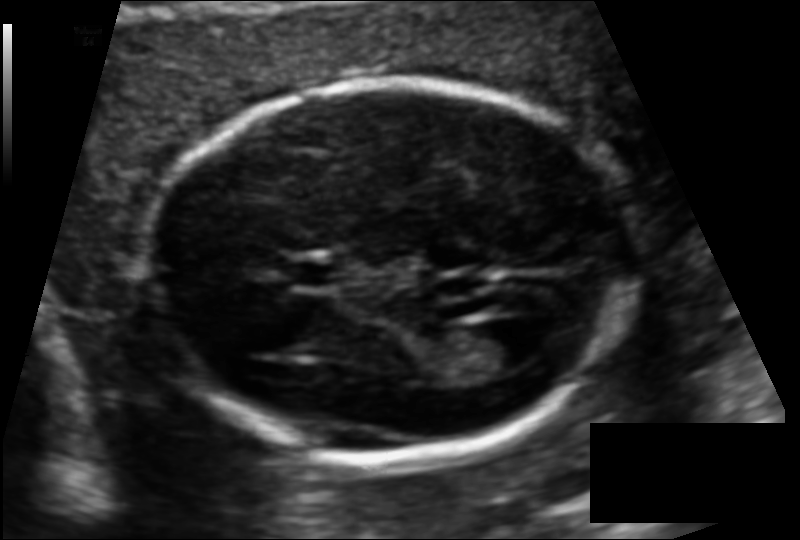
Fetal head ultrasound. Image width: 88.0 mm. Locate the fetal head.

Head: [148,79,631,457]